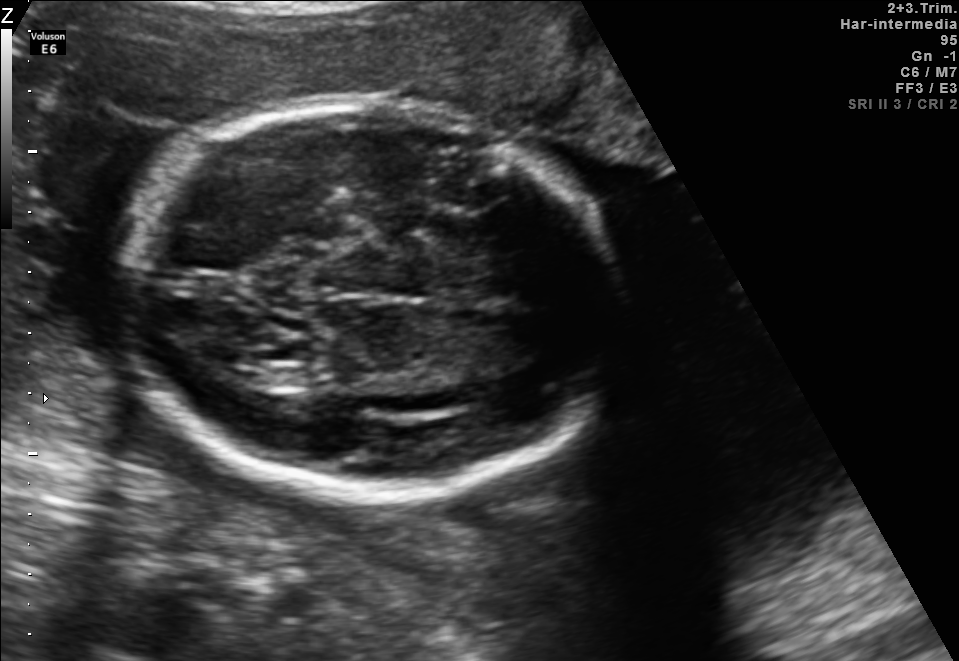
In this fetal brain, trans-thalamic plane, give the bounding box of the fetal head.

[118,103,615,498]